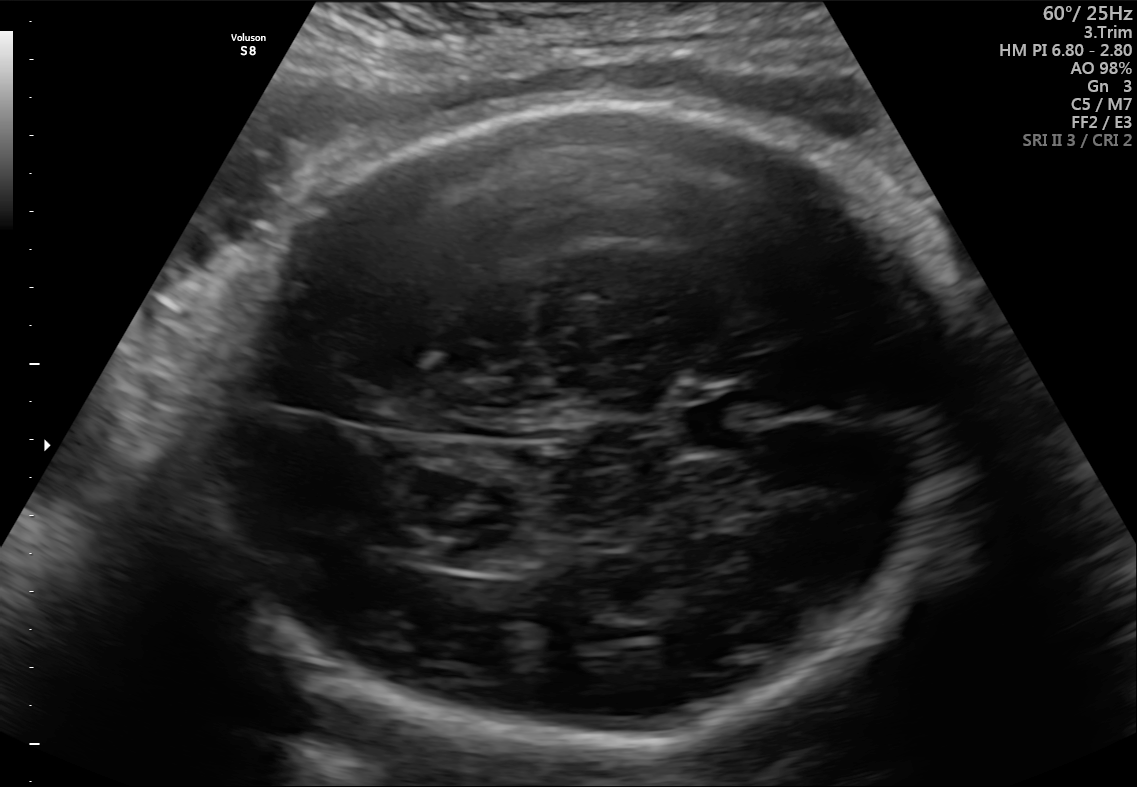
Fetal brain, trans-thalamic plane. Locate the fetal head.

Head: [183,102,964,756]